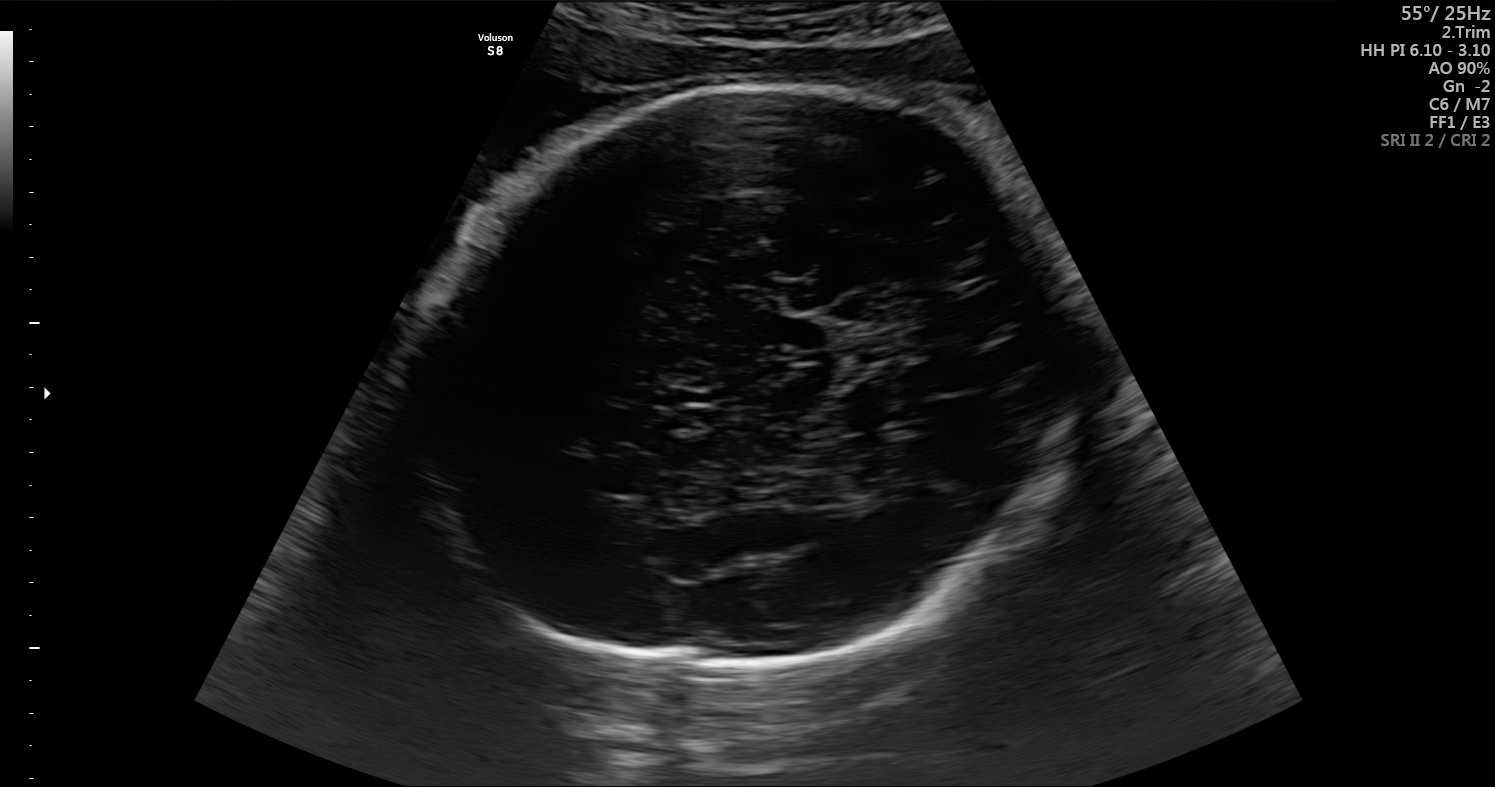
This is a 2D ultrasound frame. Does it show fetal abdomen, fetal brain, fetal femur, fetal thorax, maternal cervix, or other? If it's fetal brain and one of the three standard brain planes (trans-thalamic, trans-cerebellum, trans-ventricular), name which.

Fetal brain (trans-thalamic plane)